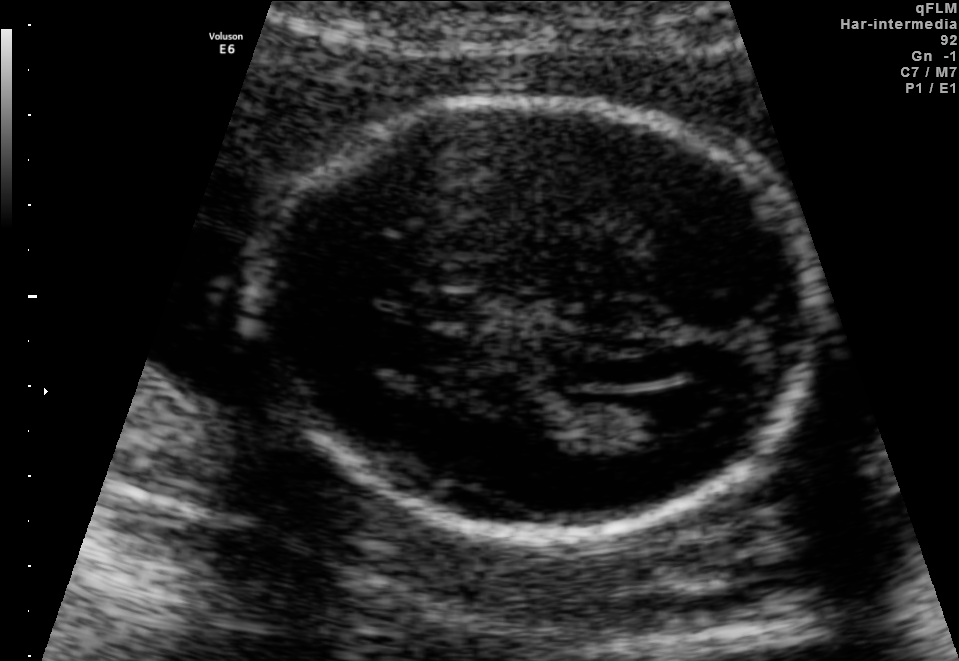
Fetal brain, trans-ventricular plane. Locate the cavum septum pellucidum.

CSP: [385,283,497,332]